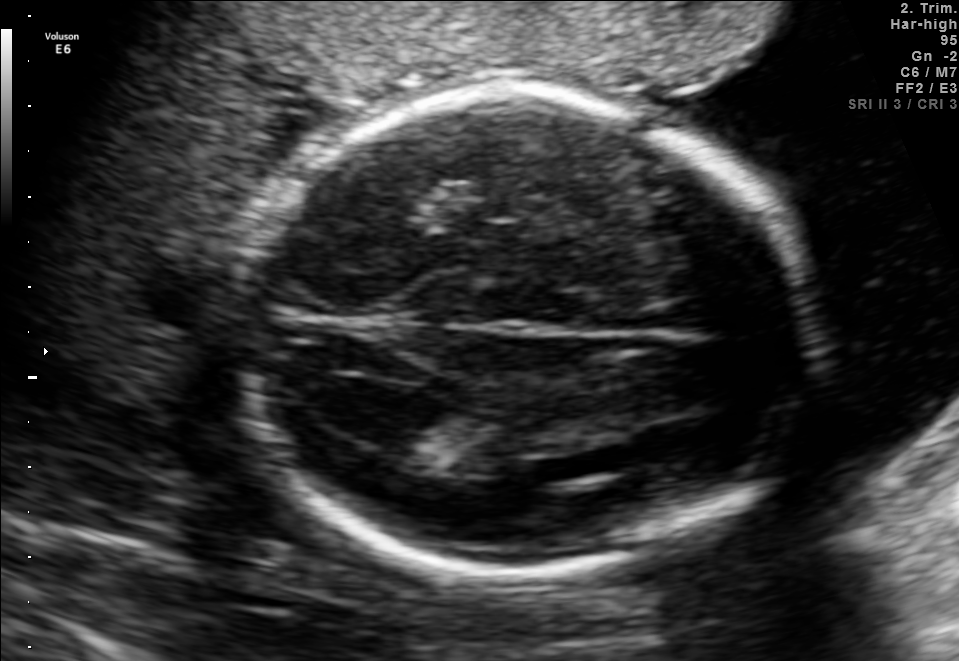
Fetal brain, trans-ventricular plane. Where is the fetal head?

Head bounding box: [223,77,836,590]